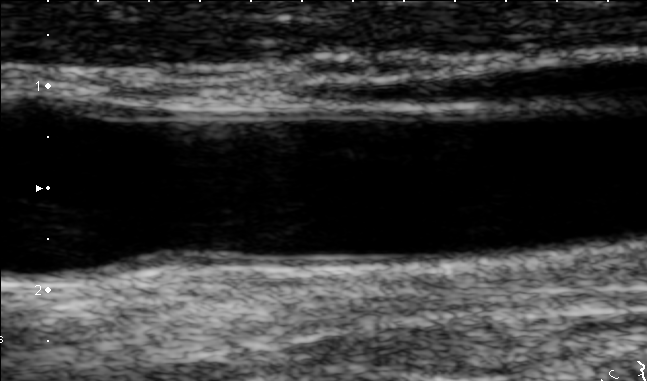
Classify this ultrasound image as one of these — fetal abdomen, fetal brain, fetal femur, fetal thorax, maternal cervix, or other. If it's fetal brain and one of the three standard brain planes (trans-thalamic, trans-cerebellum, trans-ventricular), name which.

Other